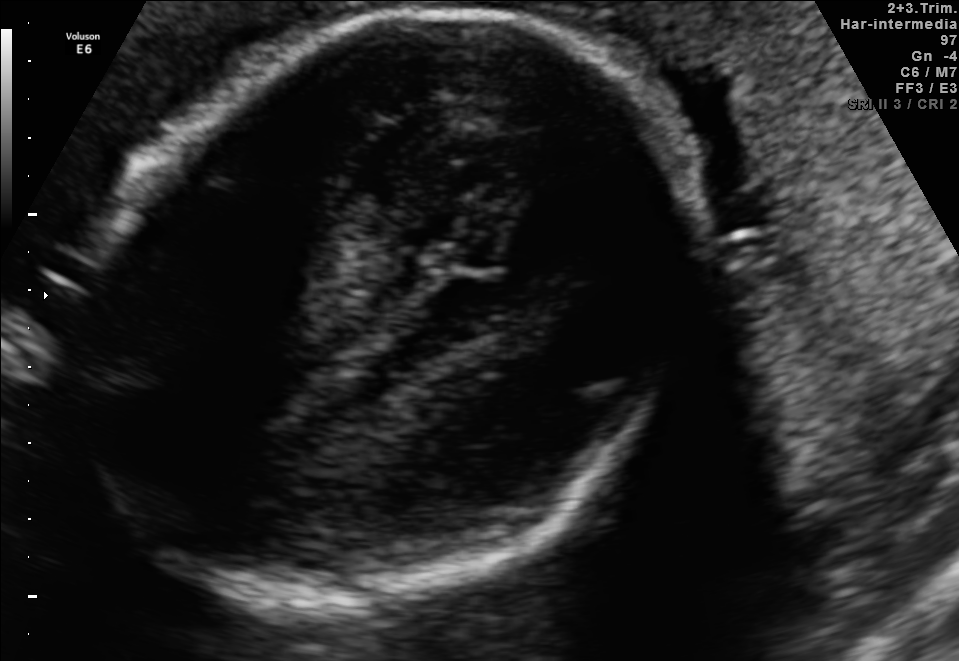
Fetal brain, trans-thalamic plane. Locate the fetal head and, if visible, the cavum septum pellucidum (CSP) and lateral ventricle (LV). Give bounding boxes as [x1,y1,x2,y2].

Head: [80,9,683,612]